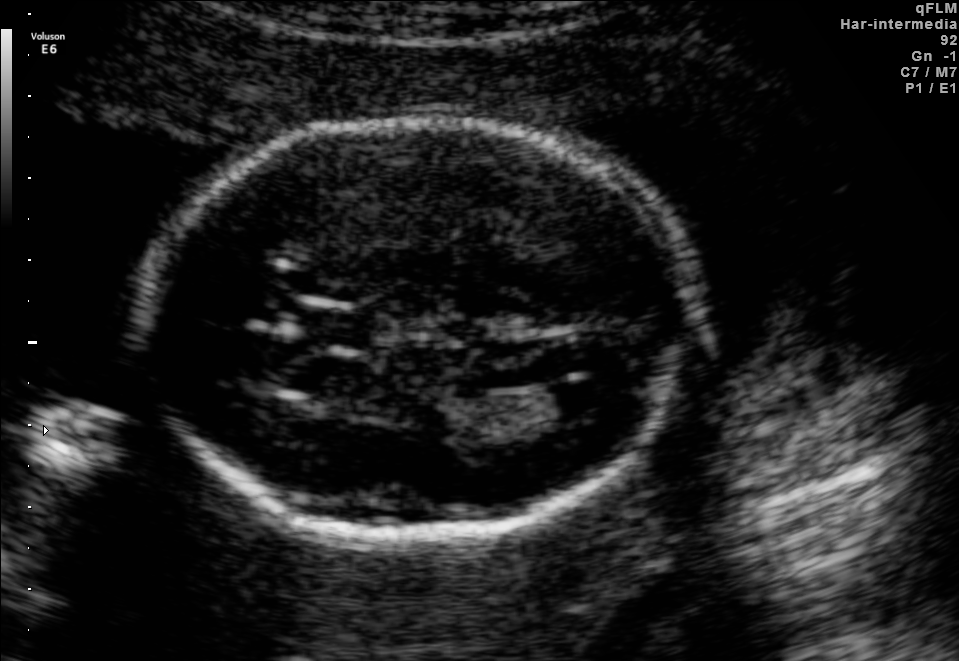
In this fetal brain, trans-ventricular plane, give the bounding box of the fetal head.

[133,111,706,546]